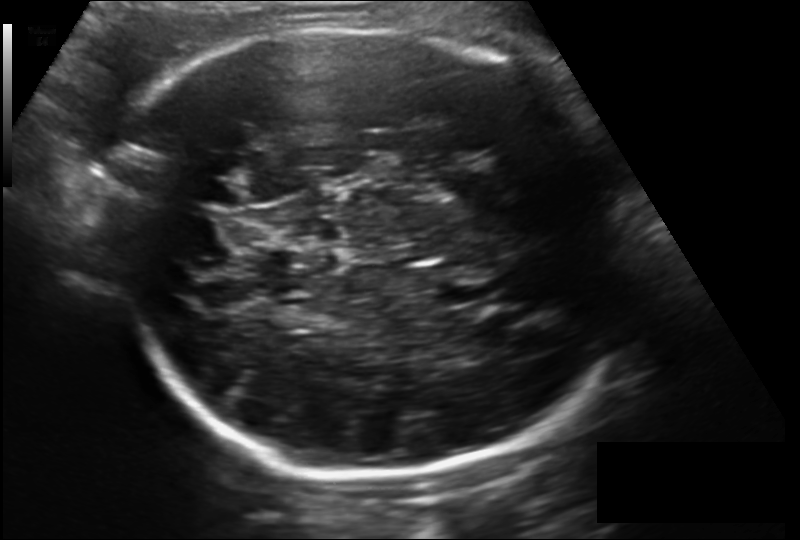
Fetal head ultrasound. Image width: 152.2 mm. Locate the fetal head and, if visible, the cavum septum pellucidum (CSP) and lateral ventricle (LV). Give bounding boxes as [x1,y1,x2,y2].

Head: [97,28,630,476]